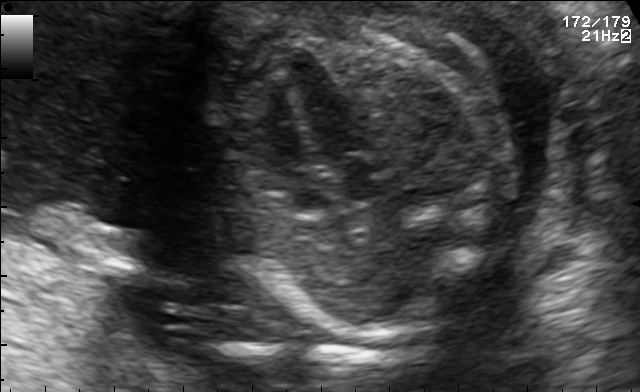
Identify the standard plane in this ultrasound image: fetal abdomen, fetal brain, fetal femur, fetal thorax, maternal cervix, or other. If it's fetal brain and one of the three standard brain planes (trans-thalamic, trans-cerebellum, trans-ventricular), name which.

Fetal thorax